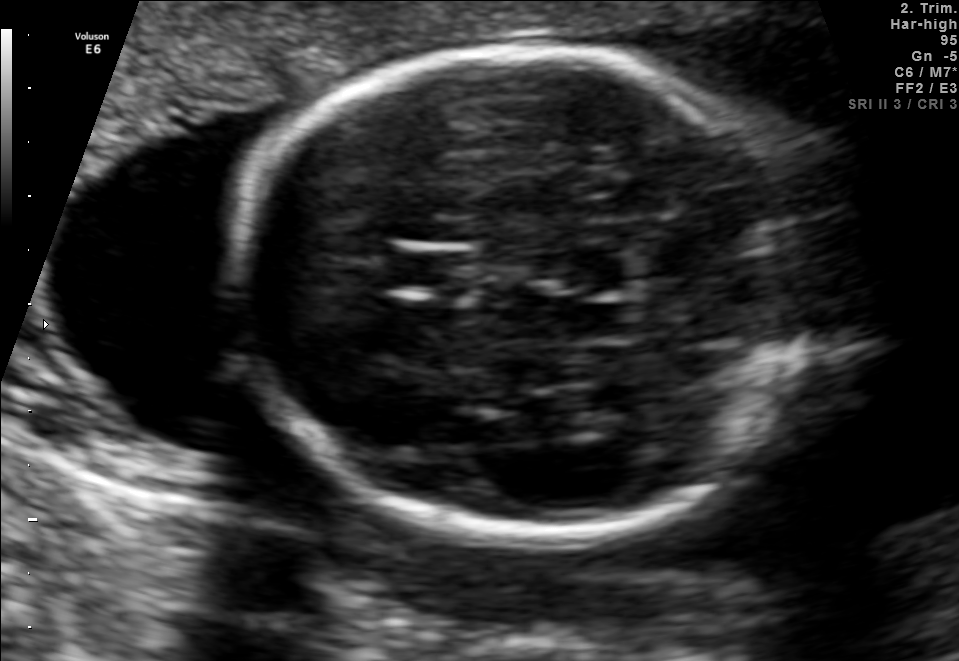
Fetal brain, trans-thalamic plane. Locate the fetal head and, if visible, the cavum septum pellucidum (CSP) and lateral ventricle (LV). Give bounding boxes as [x1,y1,x2,y2].

Head: [228,50,813,541]
CSP: [384,244,477,301]